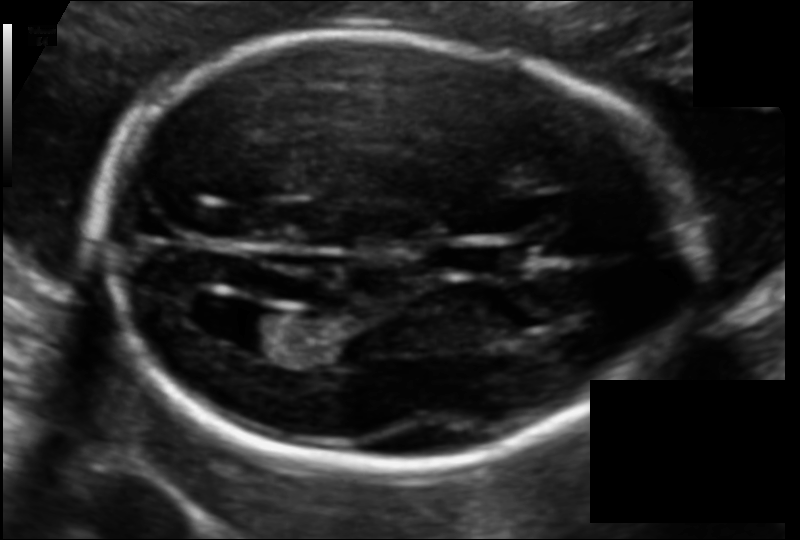
Fetal head ultrasound. Image width: 86.6 mm. Locate the fetal head and, if visible, the cavum septum pellucidum (CSP) and lateral ventricle (LV). Give bounding boxes as [x1,y1,x2,y2].

Head: [98,33,691,471]
CSP: [442,244,523,275]
Lateral ventricle: [219,304,301,364]